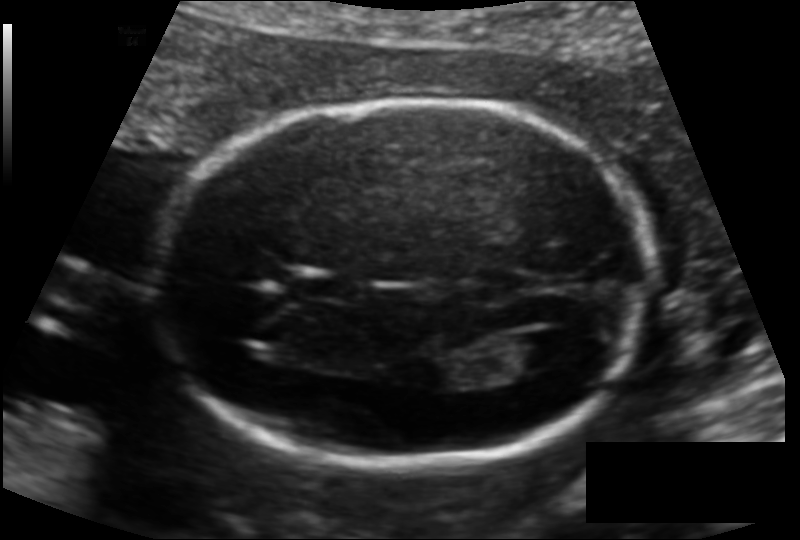
Measure the fetal head circumference shown in this ultrasound image. Image width: 102.6 mm.

Head circumference: 178.0 mm.